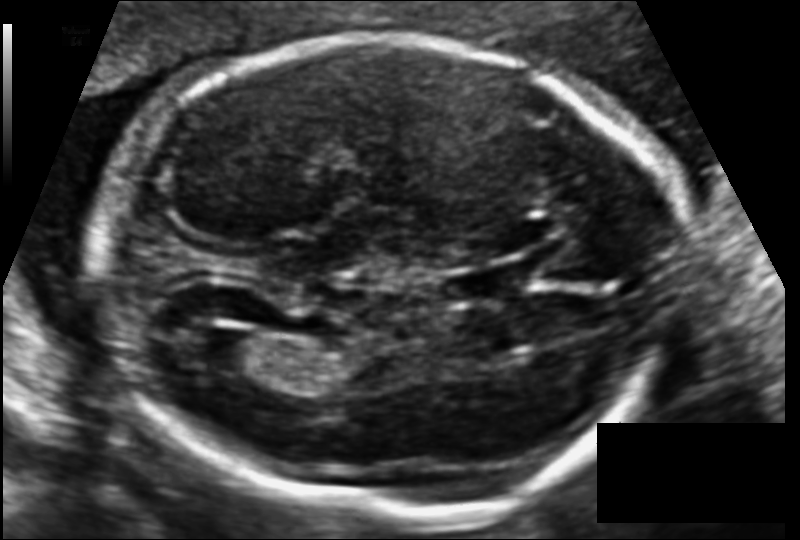
In this fetal head ultrasound, give bounding boxes for the head outline, cavum septum pellucidum (CSP), and lateral ventricle (LV), where visible. Image width: 92.7 mm.

Head: [99,36,676,514]
CSP: [434,261,523,313]
Lateral ventricle: [190,325,263,375]